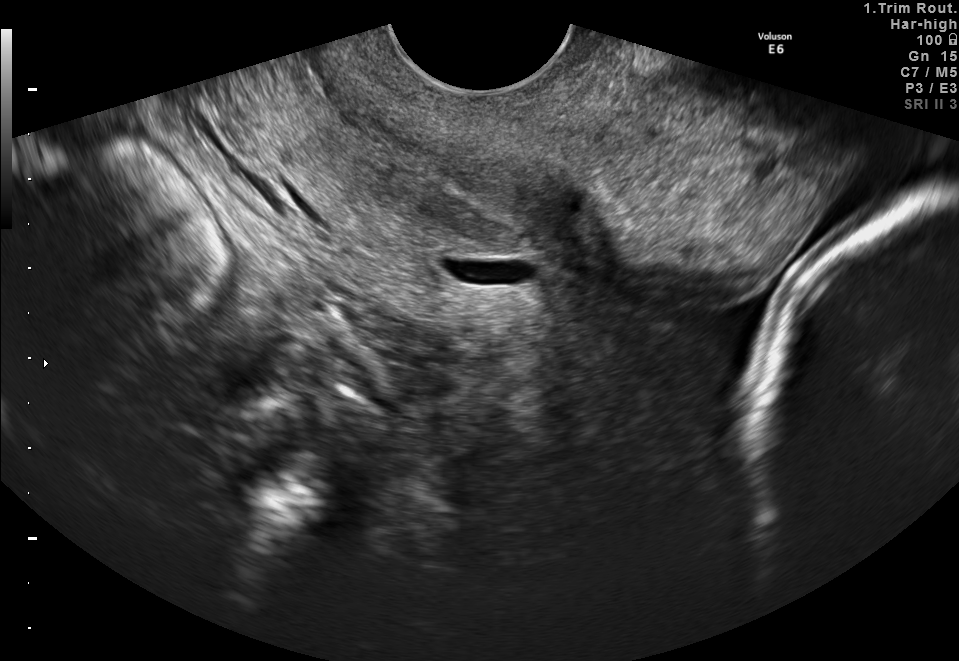
Identify the standard plane in this ultrasound image: fetal abdomen, fetal brain, fetal femur, fetal thorax, maternal cervix, or other. If it's fetal brain and one of the three standard brain planes (trans-thalamic, trans-cerebellum, trans-ventricular), name which.

Maternal cervix